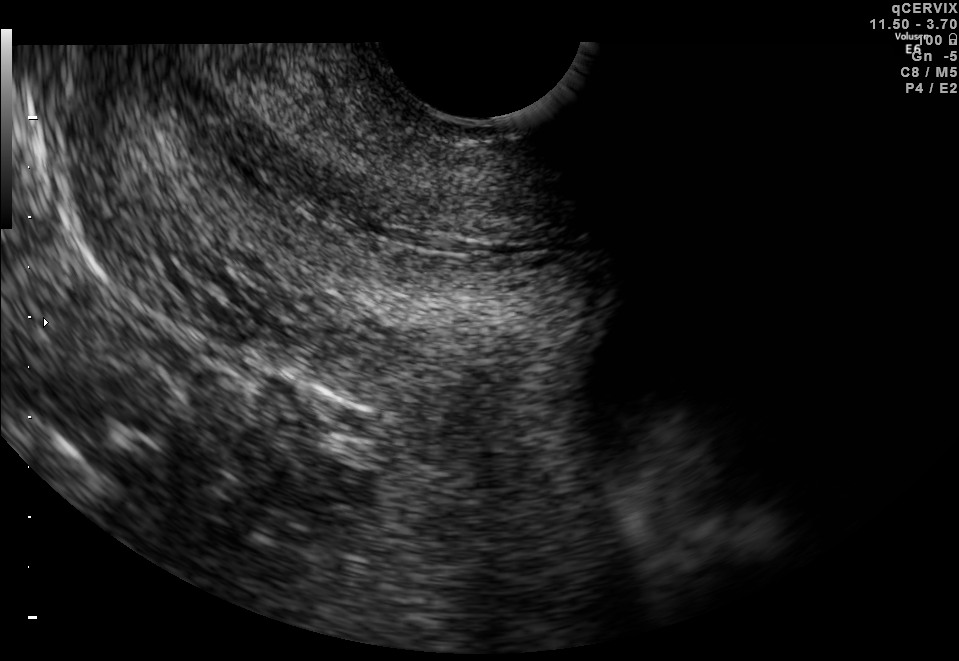
Identify the standard plane in this ultrasound image: fetal abdomen, fetal brain, fetal femur, fetal thorax, maternal cervix, or other. If it's fetal brain and one of the three standard brain planes (trans-thalamic, trans-cerebellum, trans-ventricular), name which.

Maternal cervix